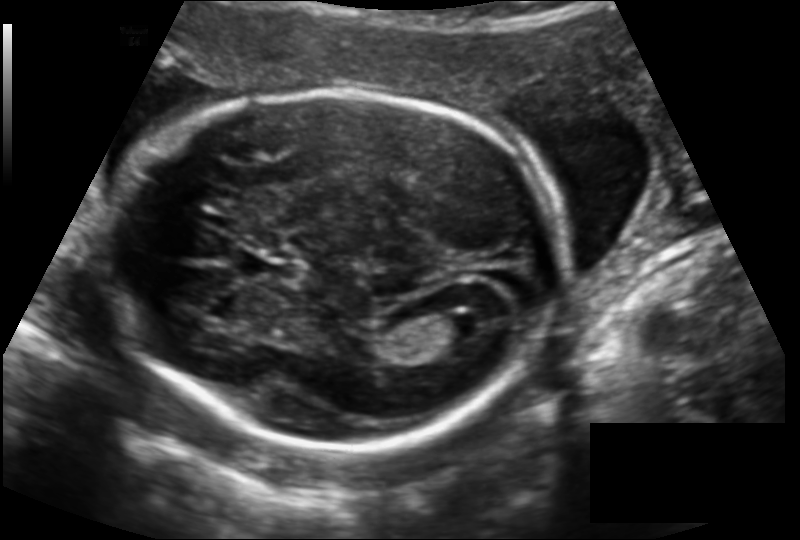
From this fetal ultrasound, estimate the head circumference (image width 113.5 mm).

Head circumference: 185.9 mm.